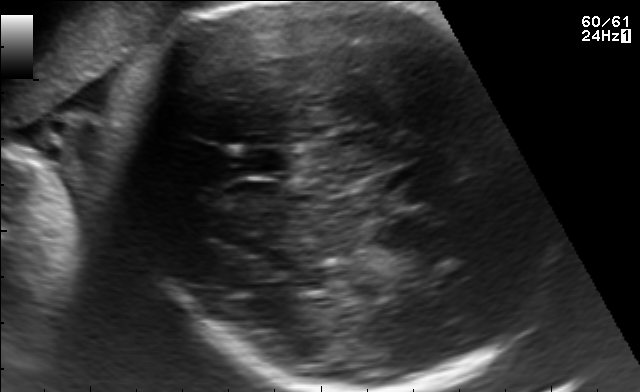
In this fetal brain, trans-thalamic plane, give bounding boxes for the head outline, cavum septum pellucidum (CSP), and lateral ventricle (LV), where visible.

Head: [137,3,525,389]